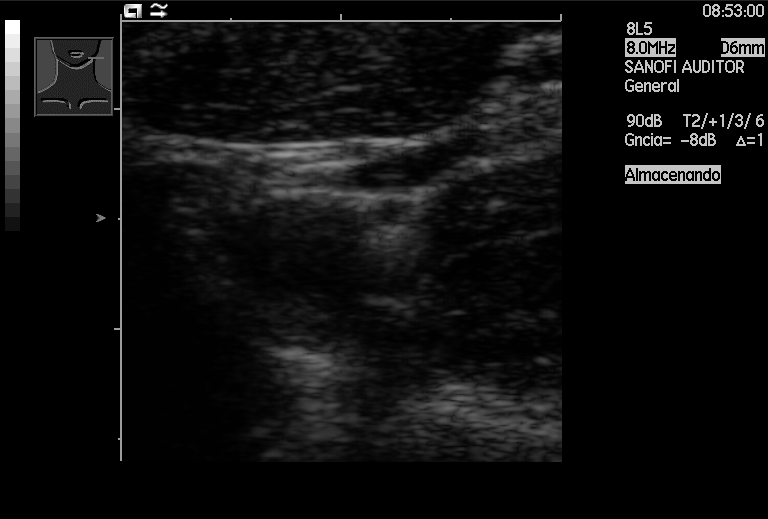
Identify the standard plane in this ultrasound image: fetal abdomen, fetal brain, fetal femur, fetal thorax, maternal cervix, or other. If it's fetal brain and one of the three standard brain planes (trans-thalamic, trans-cerebellum, trans-ventricular), name which.

Other